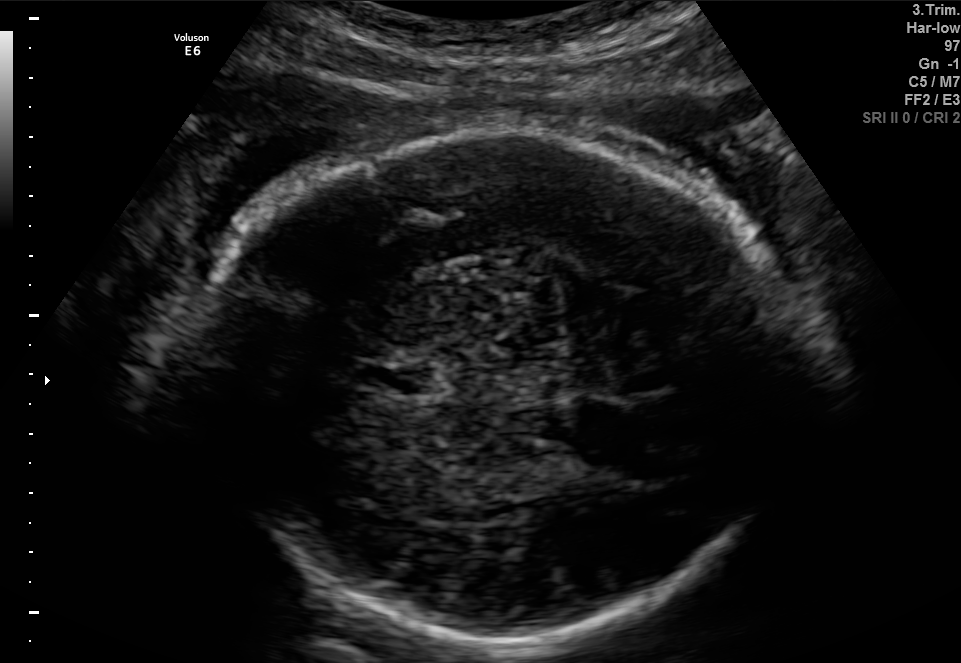
In this fetal brain, trans-thalamic plane, give the bounding box of the cavum septum pellucidum.

[357,360,420,398]